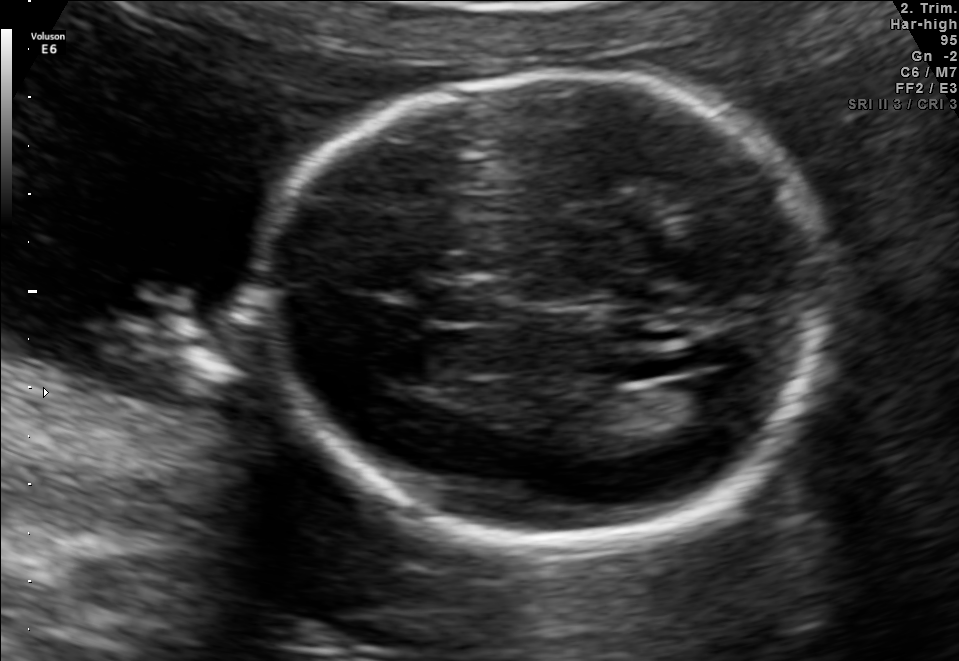
In this fetal brain, trans-ventricular plane, give the bounding box of the fetal head.

[244,65,855,556]